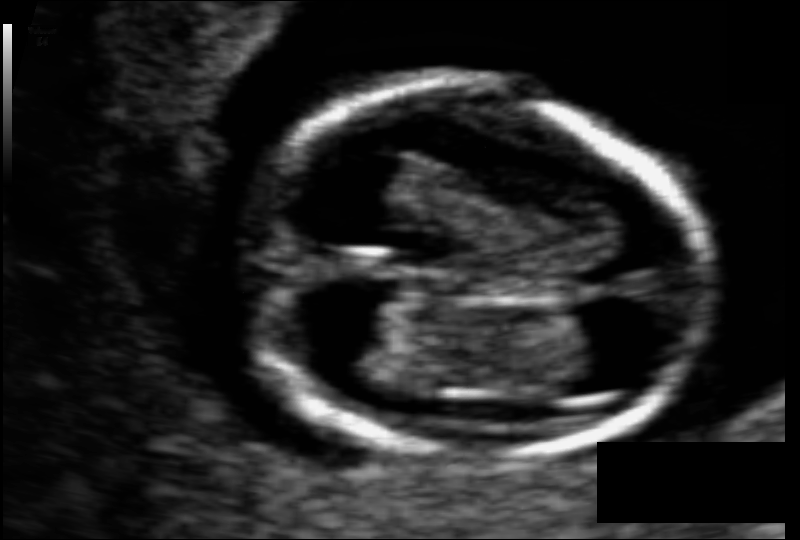
Fetal head ultrasound. Image width: 50.4 mm. Give [x1,y1,x2,y2] bounding boxes for each visible structure among: fetal head, CSP, LV.

Head: [244,83,706,459]